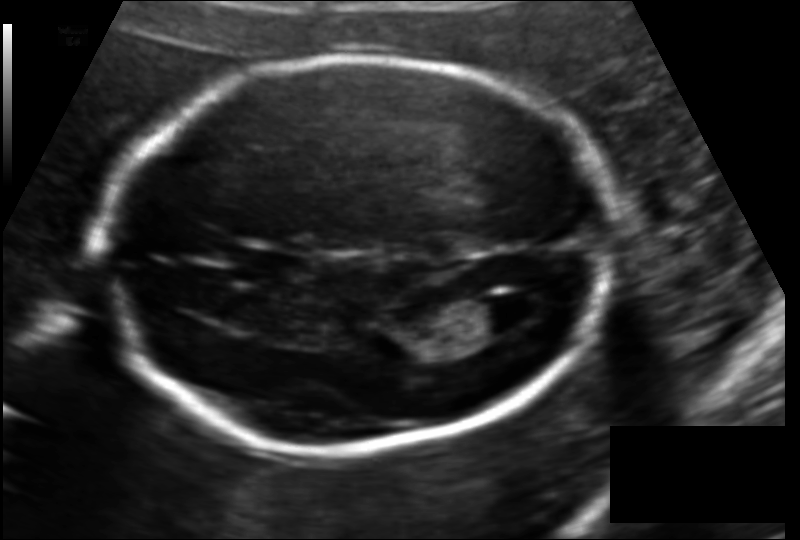
Measure the fetal head circumference shown in this ultrasound image. Image width: 101.5 mm.

Head circumference: 185.4 mm.